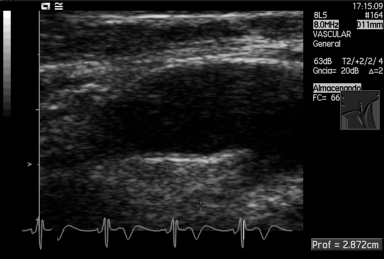
Which standard ultrasound plane is shown: fetal abdomen, fetal brain, fetal femur, fetal thorax, maternal cervix, or other? If it's fetal brain and one of the three standard brain planes (trans-thalamic, trans-cerebellum, trans-ventricular), name which.

Other